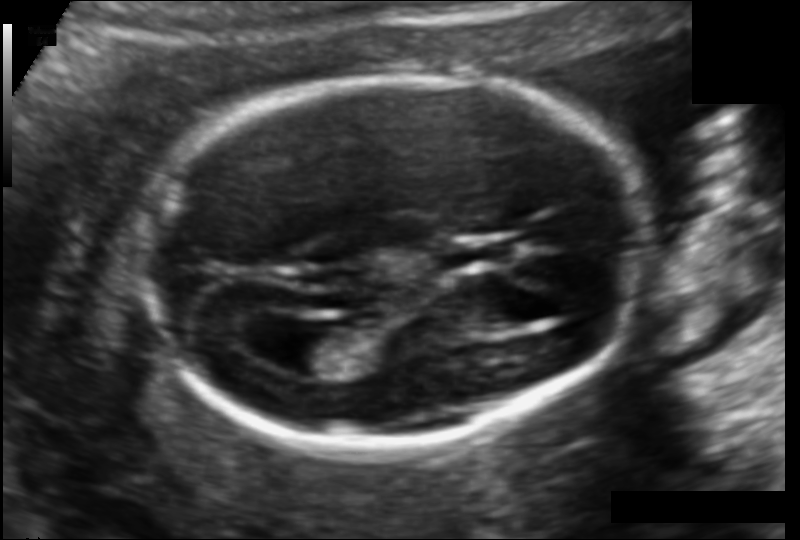
Estimate the fetal head circumference from this 2D ultrasound. Image width: 91.5 mm.

Head circumference: 162.1 mm.